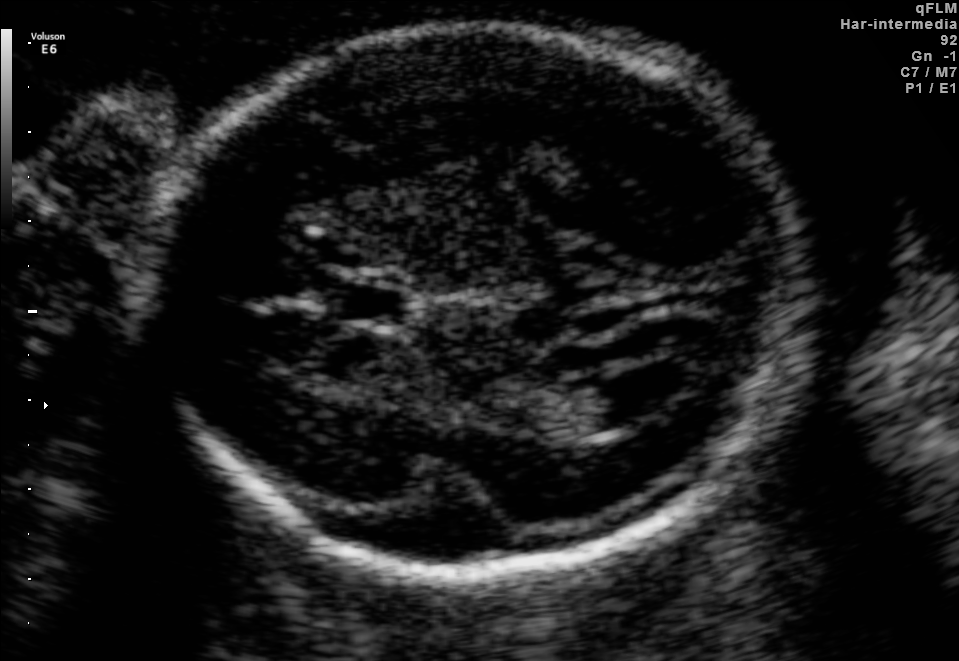
In this fetal brain, trans-ventricular plane, give the bounding box of the fetal head.

[121,17,832,592]